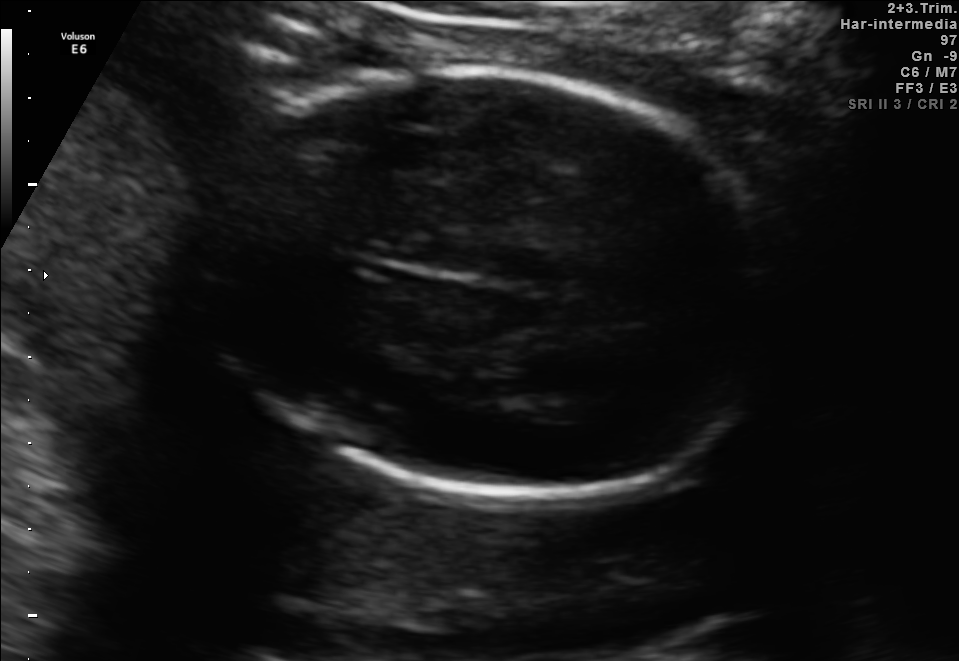
In this fetal brain, trans-thalamic plane, give the bounding box of the fetal head.

[203,70,782,497]